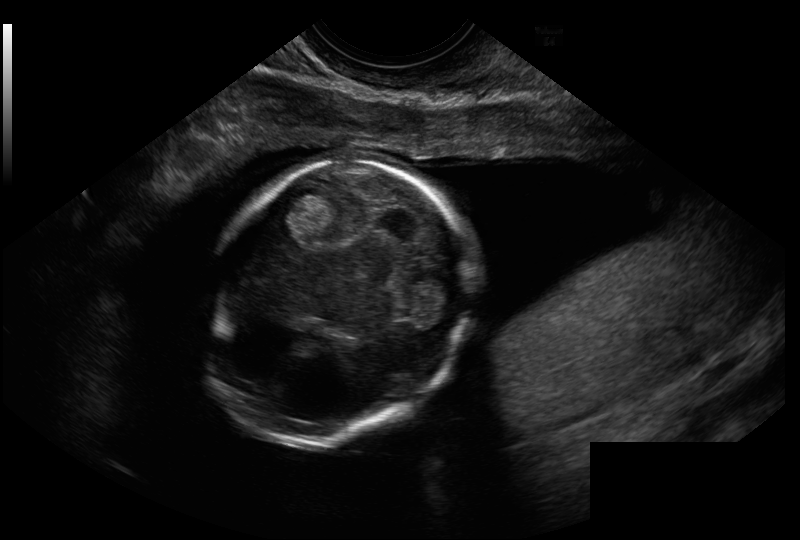
Fetal head ultrasound. Image width: 91.5 mm. Locate the fetal head.

Head: [204,161,470,448]